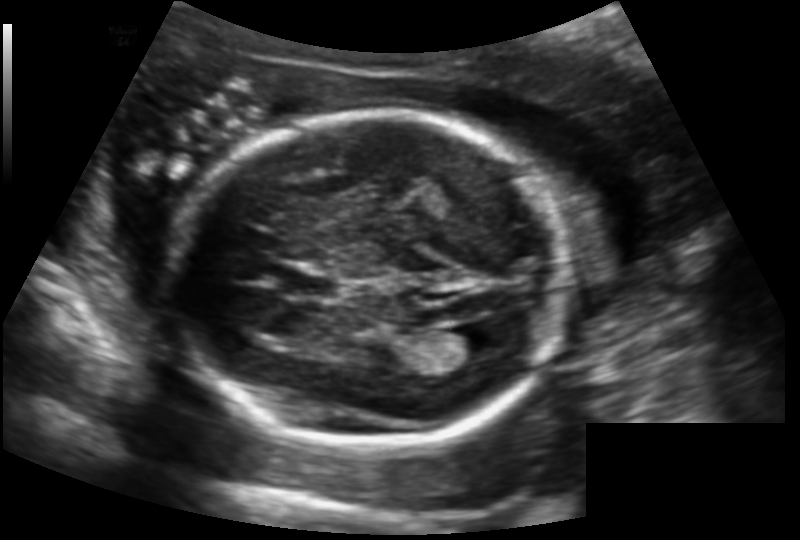
Measure the fetal head circumference shown in this ultrasound image. Image width: 117.4 mm.

Head circumference: 174.8 mm.